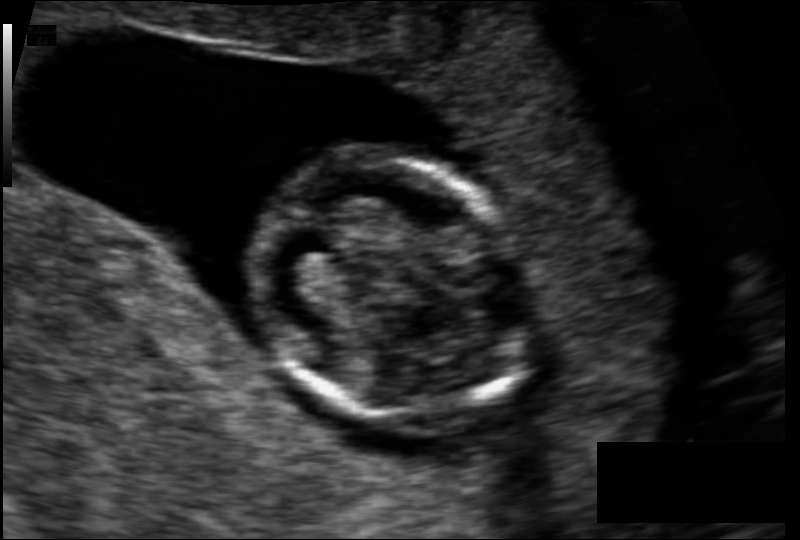
Fetal head ultrasound. Image width: 75.6 mm. Locate the fetal head and, if visible, the cavum septum pellucidum (CSP) and lateral ventricle (LV). Give bounding boxes as [x1,y1,x2,y2].

Head: [254,153,528,423]